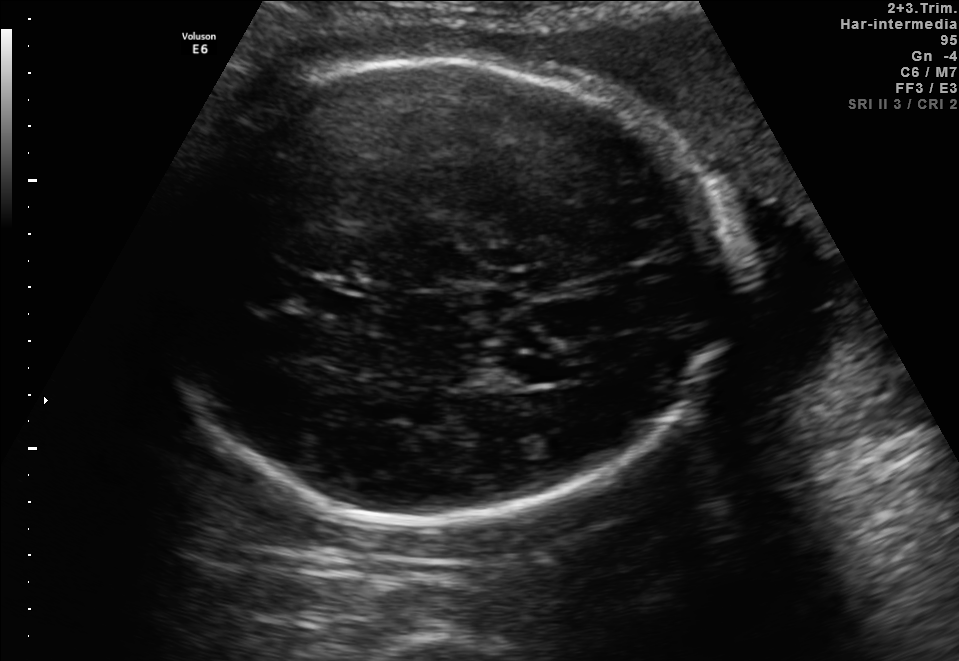
Fetal brain, trans-thalamic plane. Where is the lateral ventricle?

Lateral ventricle bounding box: [465,349,580,393]